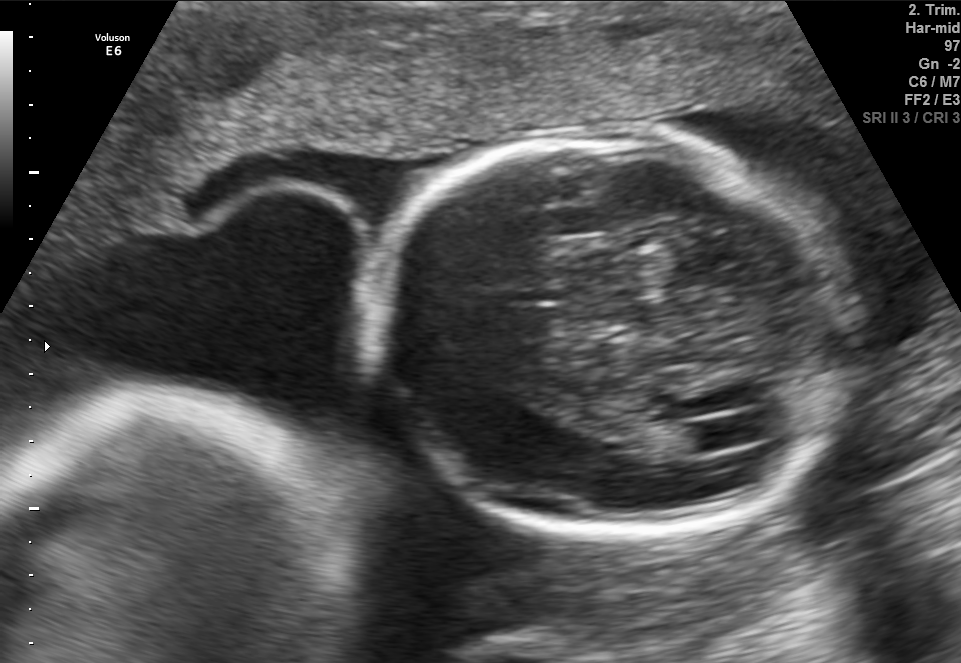
Fetal brain, trans-ventricular plane. Locate the lateral ventricle.

Lateral ventricle: [682,412,753,456]